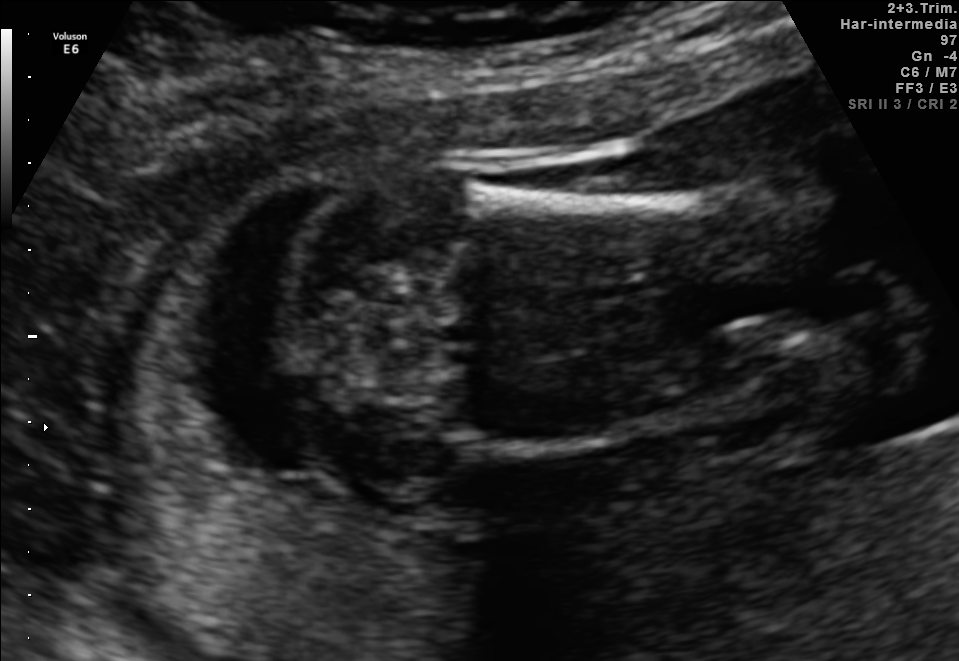
Classify this ultrasound image as one of these — fetal abdomen, fetal brain, fetal femur, fetal thorax, maternal cervix, or other. If it's fetal brain and one of the three standard brain planes (trans-thalamic, trans-cerebellum, trans-ventricular), name which.

Fetal femur